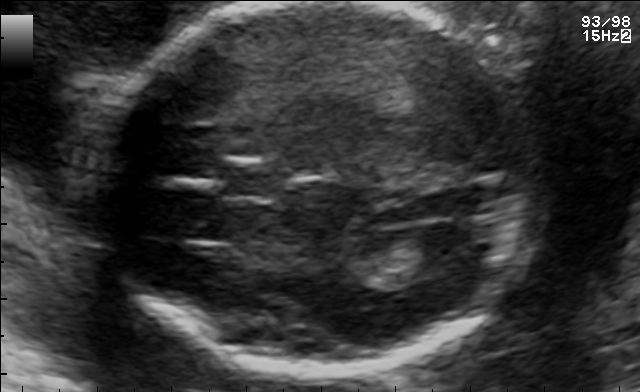
In this fetal brain, trans-ventricular plane, give bounding boxes for the head outline, cavum septum pellucidum (CSP), and lateral ventricle (LV), where visible.

Head: [78,2,555,379]